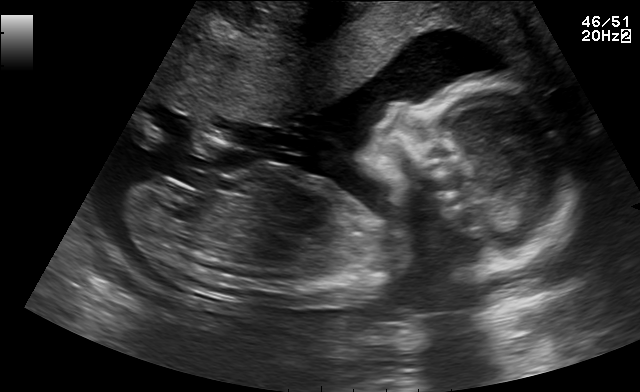
This is a 2D ultrasound frame. Does it show fetal abdomen, fetal brain, fetal femur, fetal thorax, maternal cervix, or other? If it's fetal brain and one of the three standard brain planes (trans-thalamic, trans-cerebellum, trans-ventricular), name which.

Other